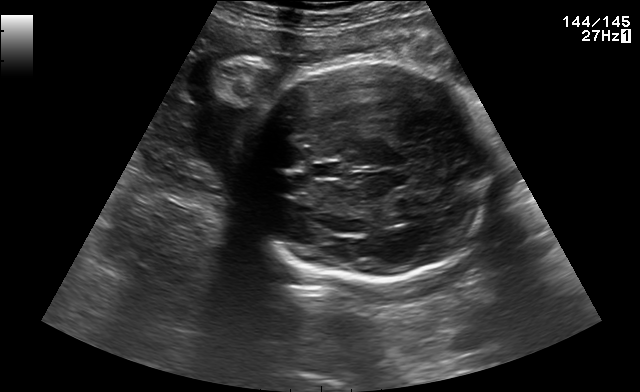
Fetal brain, trans-thalamic plane. Where is the fetal head?

Head bounding box: [238,64,500,279]